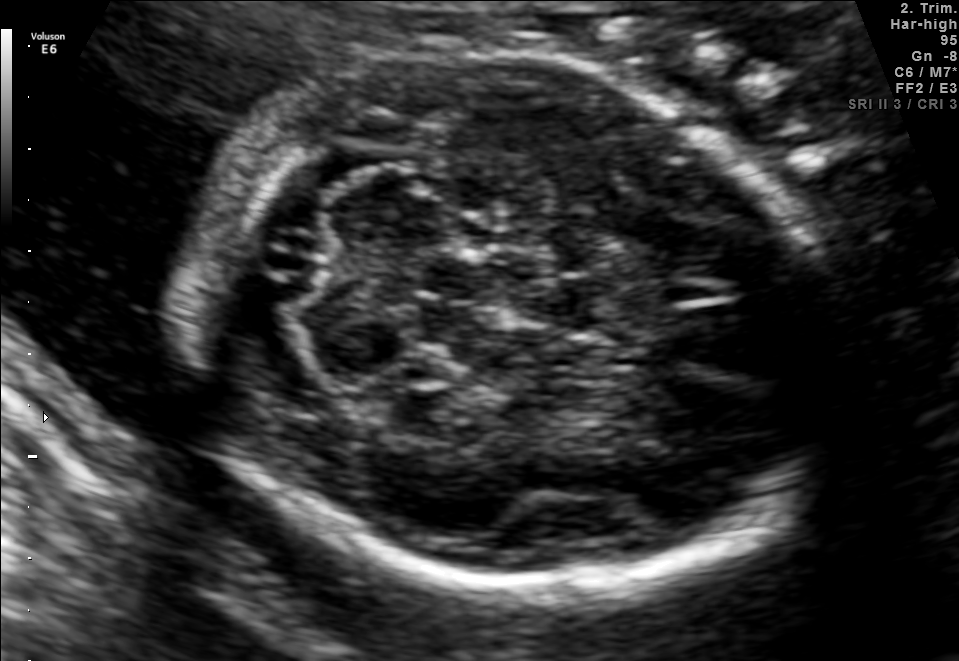
In this fetal brain, trans-cerebellum plane, give the bounding box of the fetal head.

[187,59,834,592]